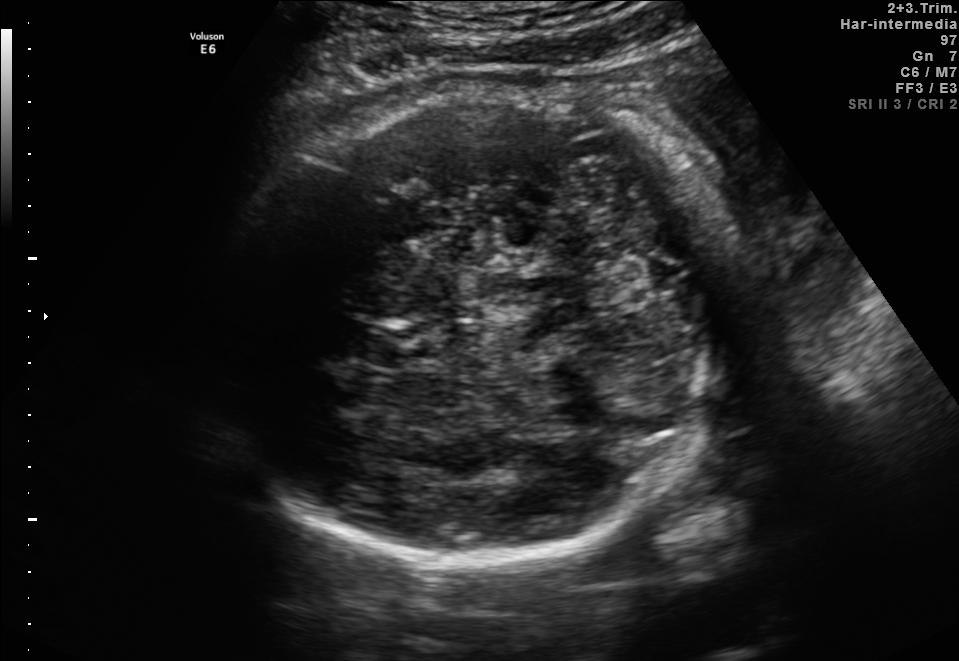
Fetal brain, trans-thalamic plane. Locate the fetal head.

Head: [207,90,730,563]